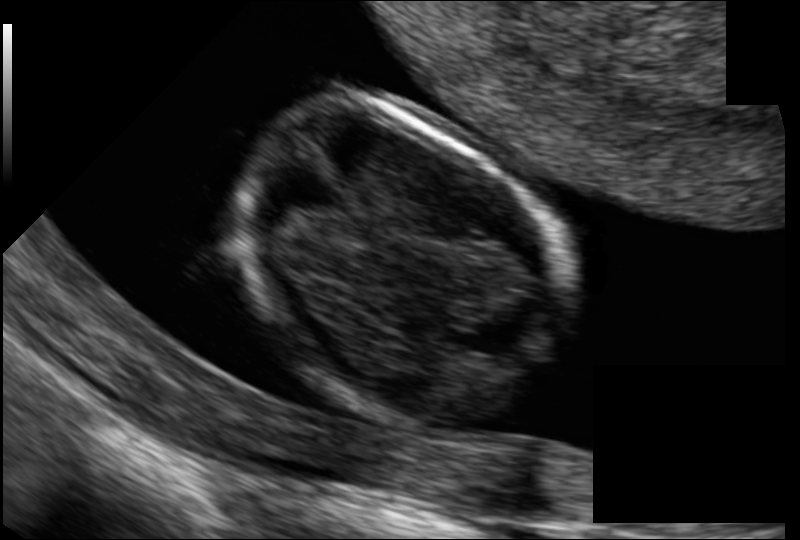
Estimate the fetal head circumference from this 2D ultrasound.

Head circumference: 72.7 mm (image width 55.2 mm).